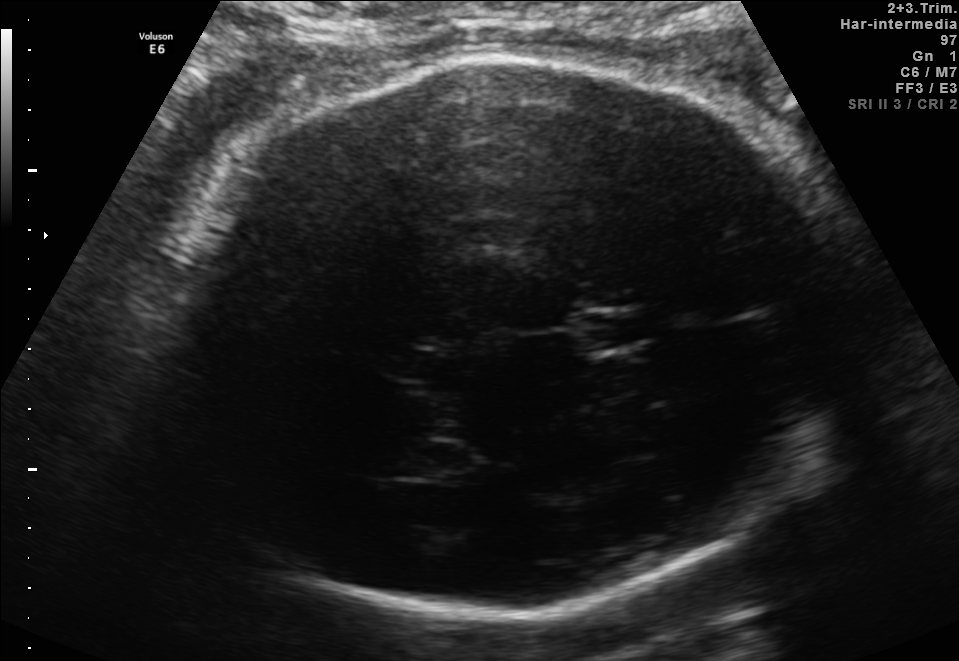
In this fetal brain, trans-thalamic plane, give bounding boxes for the head outline, cavum septum pellucidum (CSP), and lateral ventricle (LV), where visible.

Head: [154,55,851,612]
CSP: [579,307,663,352]
Lateral ventricle: [380,442,465,479]